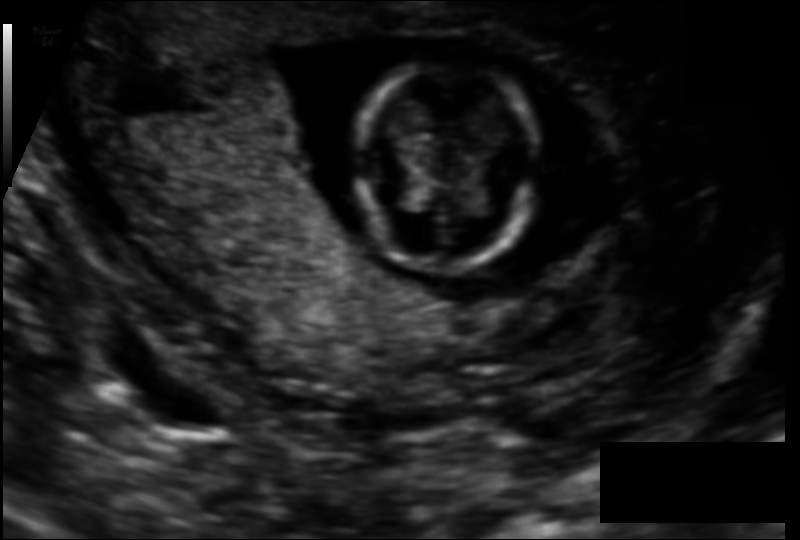
Fetal head ultrasound. Image width: 88.1 mm. Give [x1,y1,x2,y2] bounding boxes for each visible structure among: fetal head, CSP, LV.

Head: [355,61,538,271]